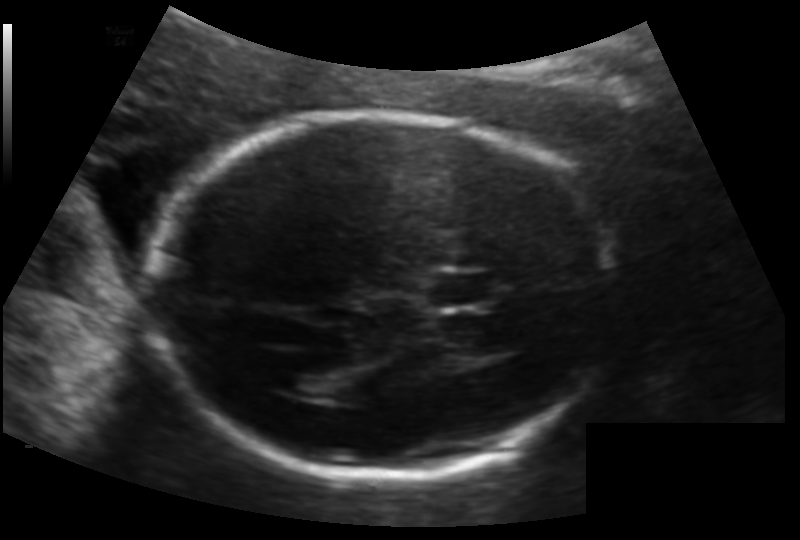
Fetal head ultrasound. Image width: 106.4 mm. Where is the lateral ventricle?

Lateral ventricle bounding box: [276,369,330,398]